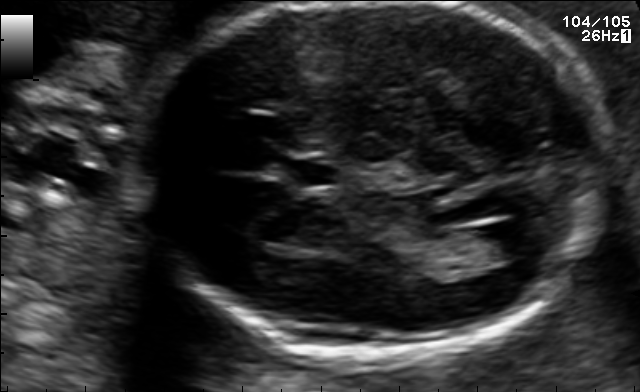
Fetal brain, trans-ventricular plane. Give [x1,y1,x2,y2] bounding boxes for each visible structure among: fetal head, CSP, LV.

Head: [119,3,619,365]
CSP: [283,156,339,192]
Lateral ventricle: [478,207,556,265]